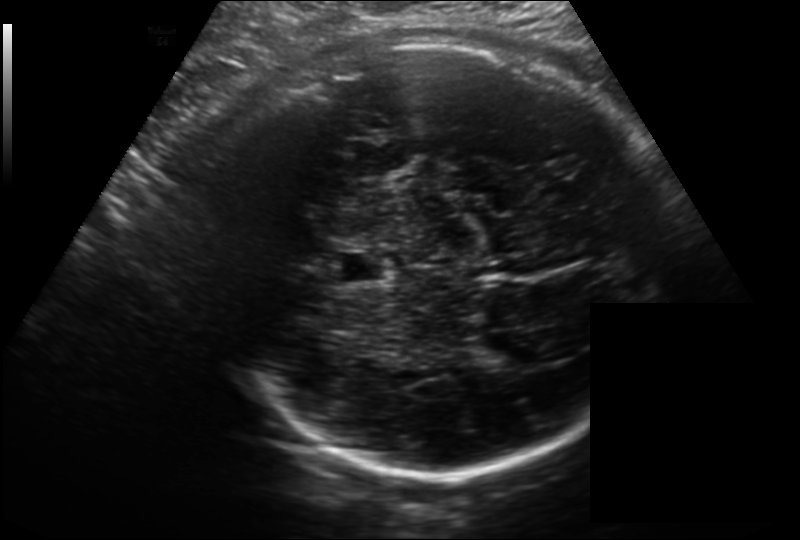
Fetal head ultrasound. Image width: 171.5 mm. Locate the cavum septum pellucidum.

CSP: [333,251,392,282]